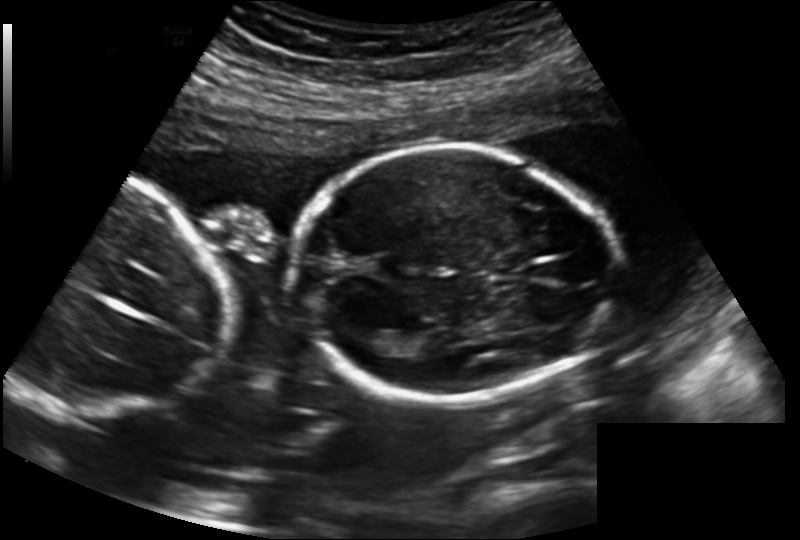
In this fetal head ultrasound, give bounding boxes for the head outline, cavum septum pellucidum (CSP), and lateral ventricle (LV), where visible. Image width: 146.1 mm.

Head: [288,146,617,400]